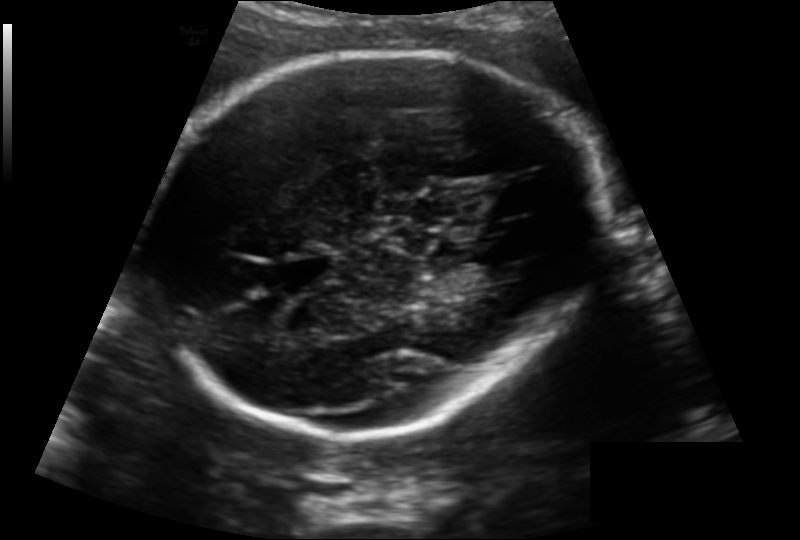
Fetal head ultrasound. Image width: 130.3 mm. Where is the fetal head?

Head bounding box: [147,47,596,435]